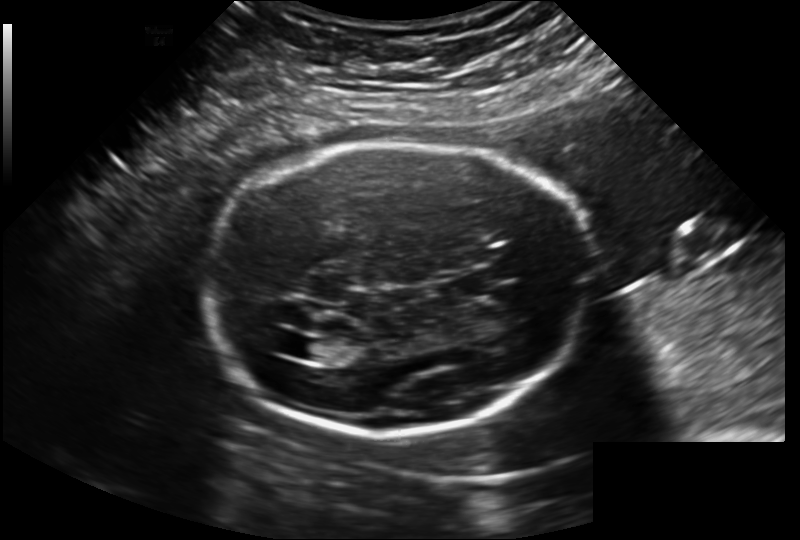
Measure the fetal head circumference shown in this ultrasound image. Image width: 161.6 mm.

Head circumference: 223.8 mm.